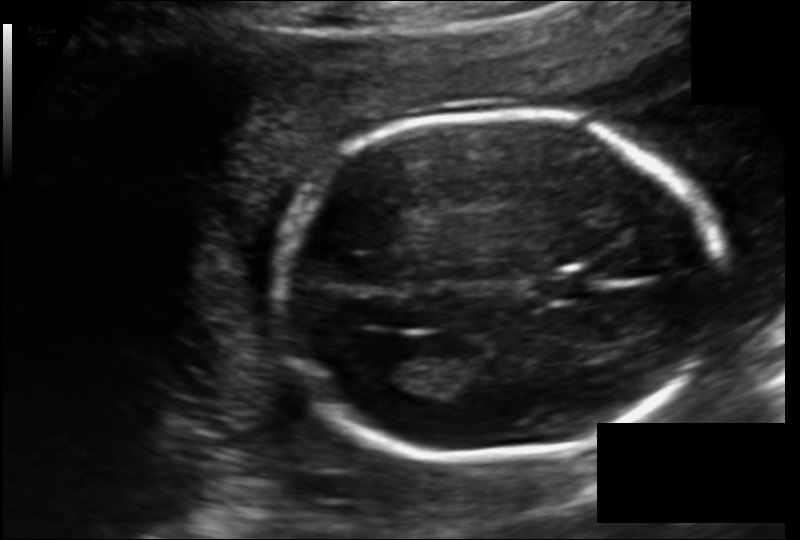
Fetal head ultrasound. Image width: 107.8 mm. Where is the lateral ventricle?

Lateral ventricle bounding box: [368,346,439,396]